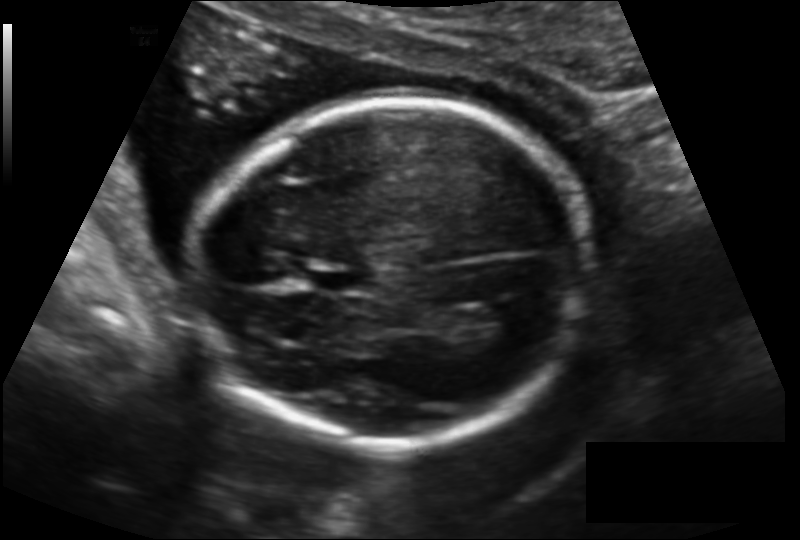
From this fetal ultrasound, estimate the head circumference (image width 111.8 mm).

Head circumference: 167.3 mm.